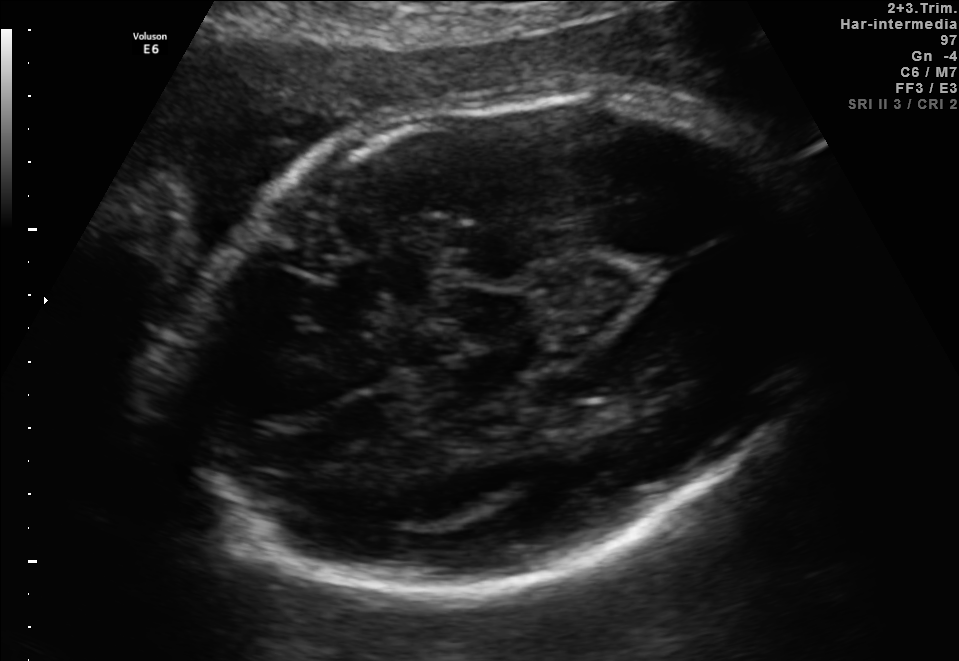
In this fetal brain, trans-thalamic plane, give the bounding box of the fetal head.

[174,91,819,590]